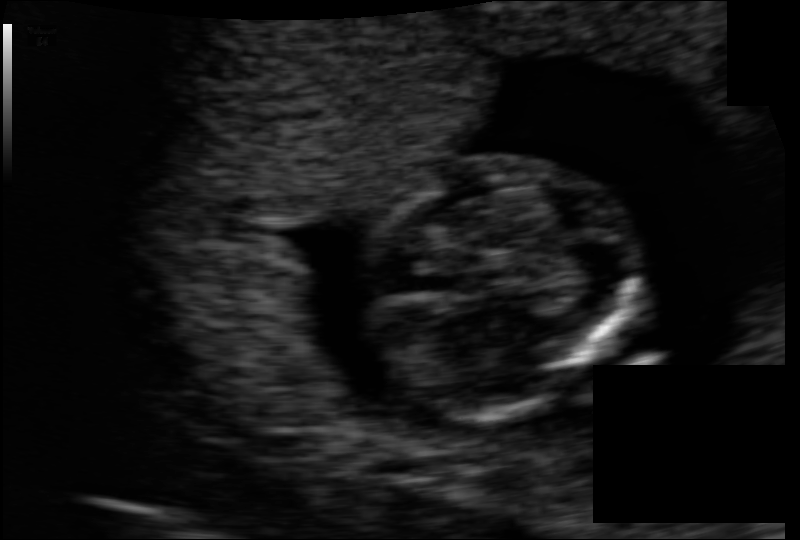
In this fetal head ultrasound, give bounding boxes for the head outline, cavum septum pellucidum (CSP), and lateral ventricle (LV), where visible. Image width: 66.6 mm.

Head: [361,153,629,415]